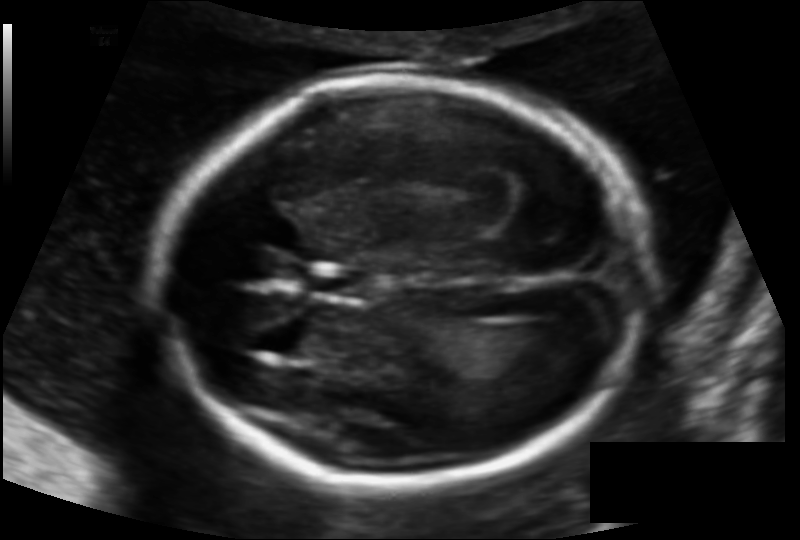
Estimate the fetal head circumference from this 2D ultrasound. Image width: 97.8 mm.

Head circumference: 177.1 mm.